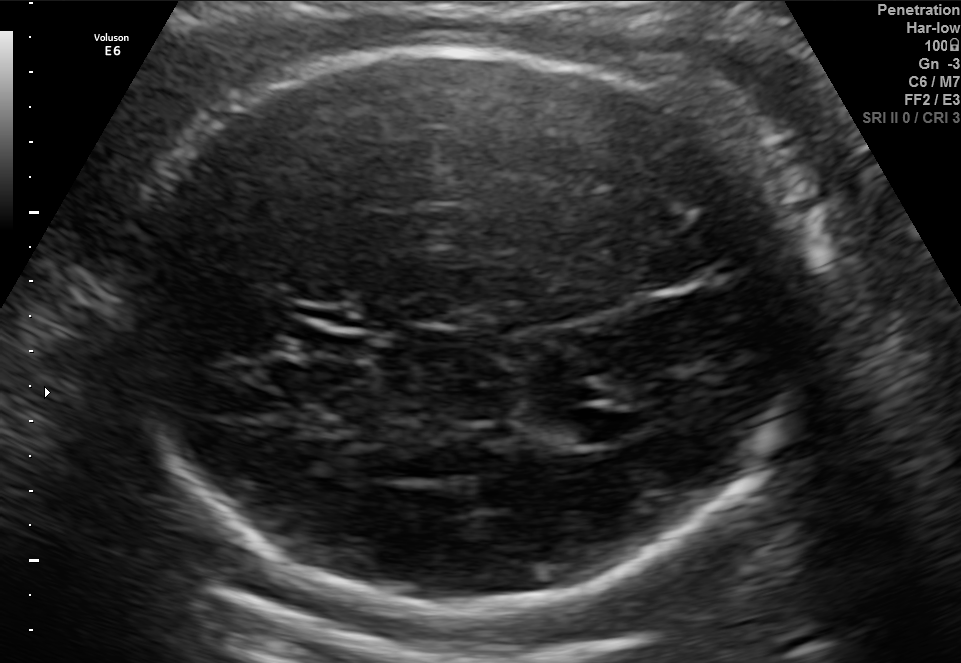
Fetal brain, trans-ventricular plane. Where is the cavum septum pellucidum?

CSP bounding box: [292,294,370,341]